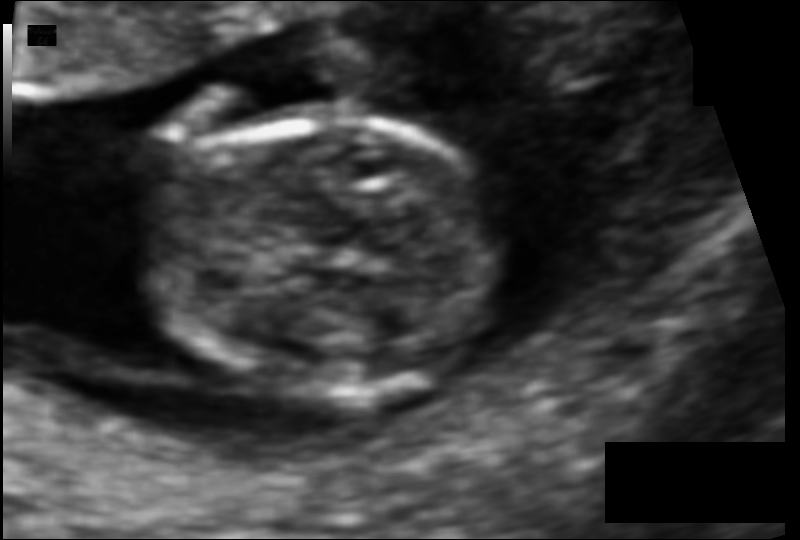
In this fetal head ultrasound, give bounding boxes for the head outline, cavum septum pellucidum (CSP), and lateral ventricle (LV), where visible. Image width: 58.2 mm.

Head: [146,120,509,400]